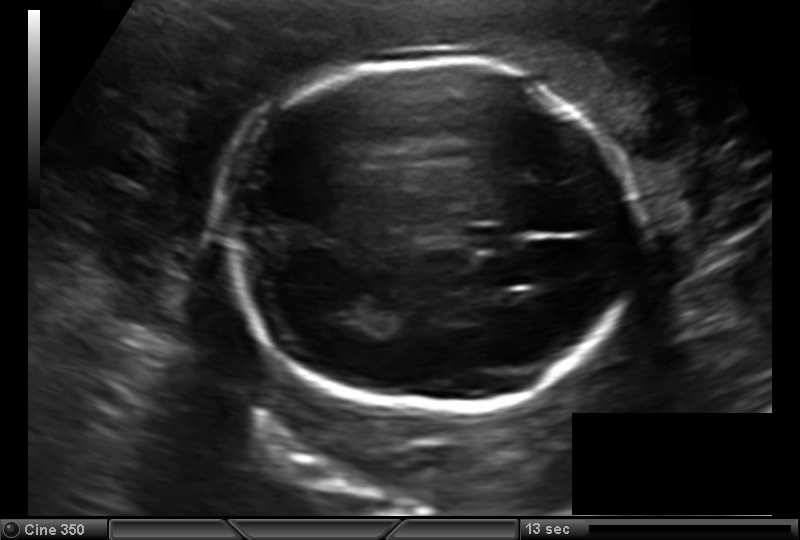
Fetal head ultrasound. Image width: 125.6 mm. Locate the fetal head.

Head: [223,60,642,408]